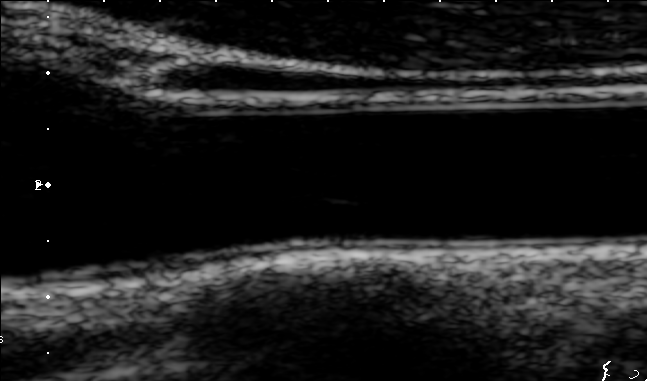
Which standard ultrasound plane is shown: fetal abdomen, fetal brain, fetal femur, fetal thorax, maternal cervix, or other? If it's fetal brain and one of the three standard brain planes (trans-thalamic, trans-cerebellum, trans-ventricular), name which.

Other